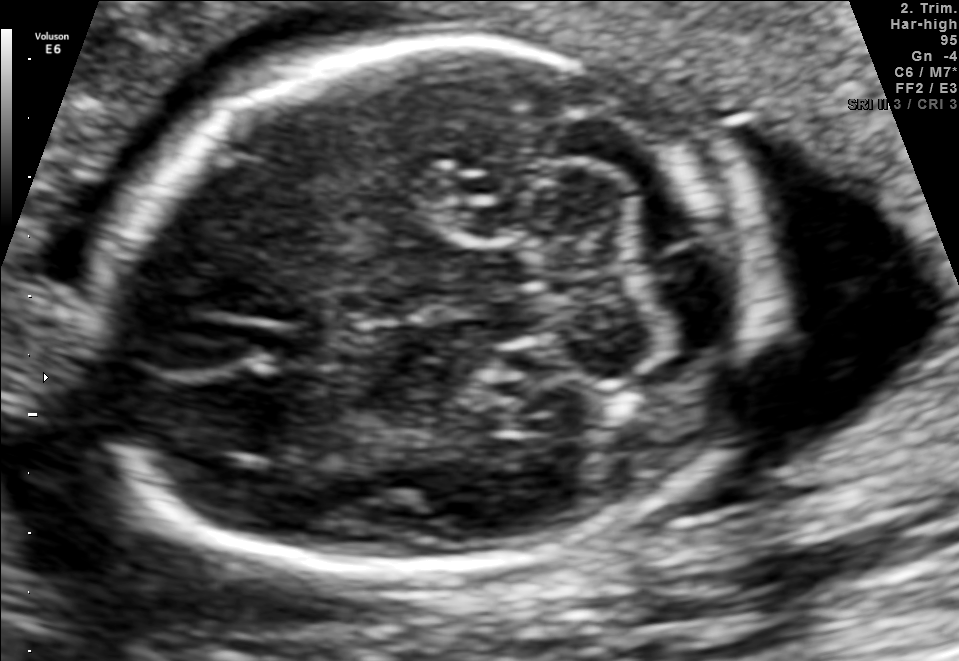
In this fetal brain, trans-cerebellum plane, give the bounding box of the cavum septum pellucidum.

[254,324,340,370]